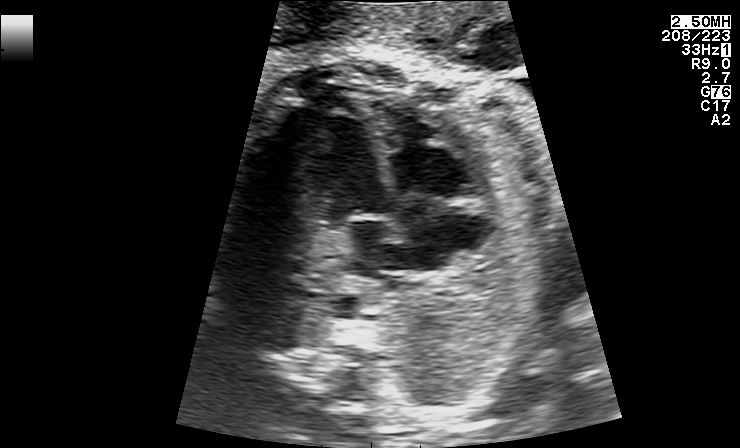
This is a 2D ultrasound frame. Does it show fetal abdomen, fetal brain, fetal femur, fetal thorax, maternal cervix, or other? If it's fetal brain and one of the three standard brain planes (trans-thalamic, trans-cerebellum, trans-ventricular), name which.

Fetal thorax